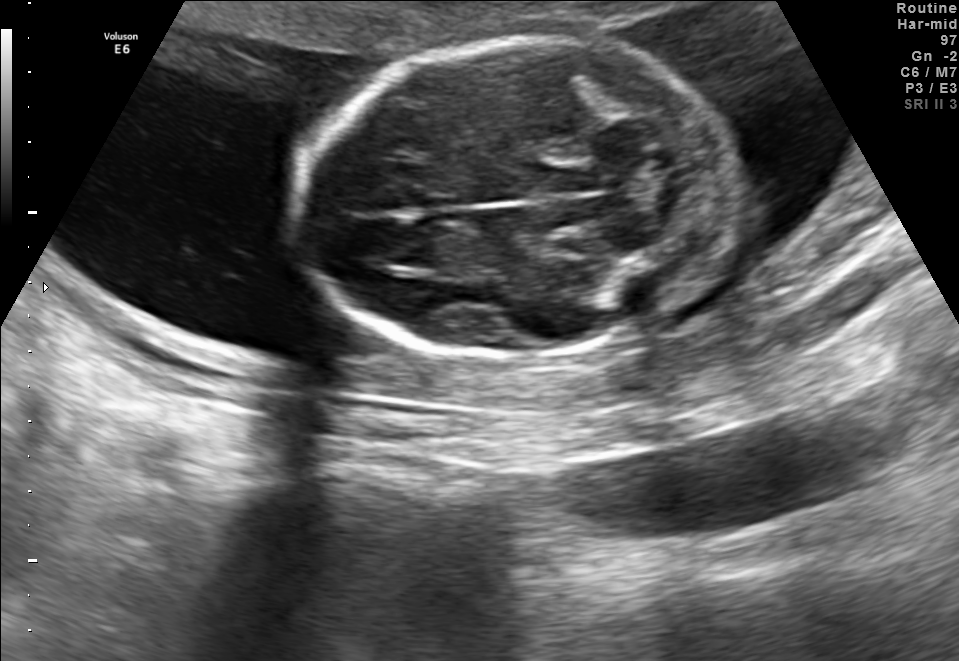
Fetal brain, trans-thalamic plane. Locate the fetal head.

Head: [291,36,738,363]